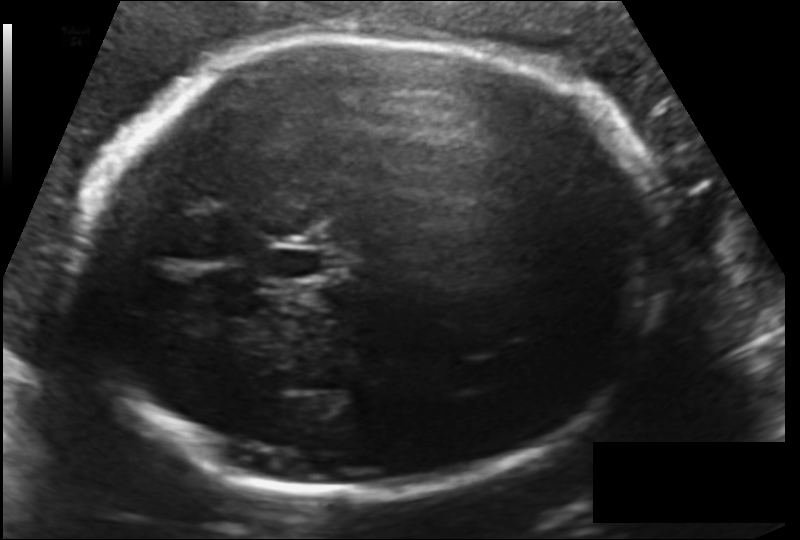
In this fetal head ultrasound, give the bounding box of the fetal head. Image width: 122.1 mm.

[74,35,666,498]